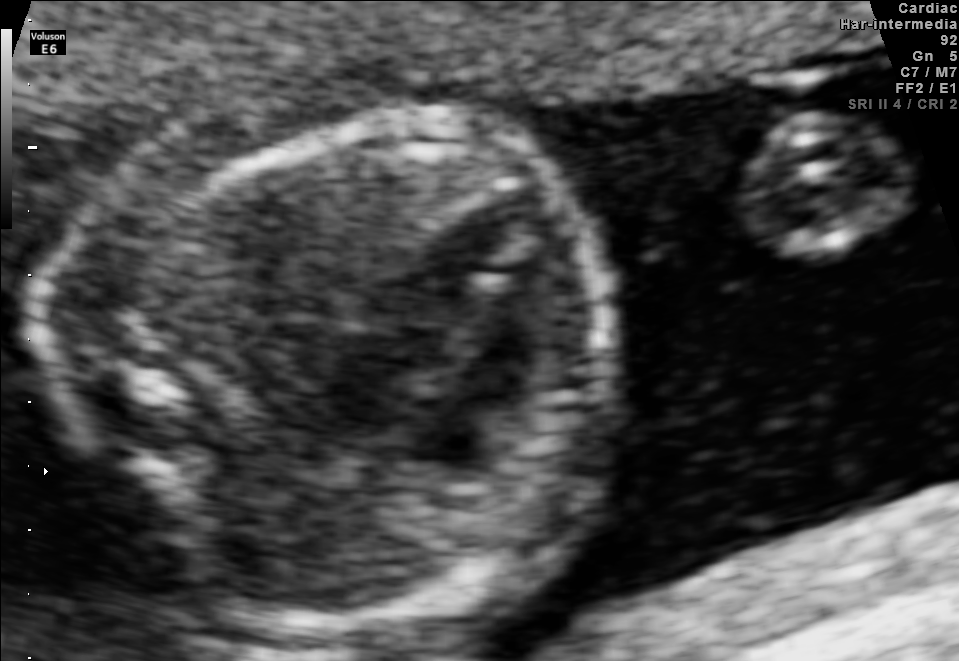
Classify this ultrasound image as one of these — fetal abdomen, fetal brain, fetal femur, fetal thorax, maternal cervix, or other. If it's fetal brain and one of the three standard brain planes (trans-thalamic, trans-cerebellum, trans-ventricular), name which.

Fetal thorax